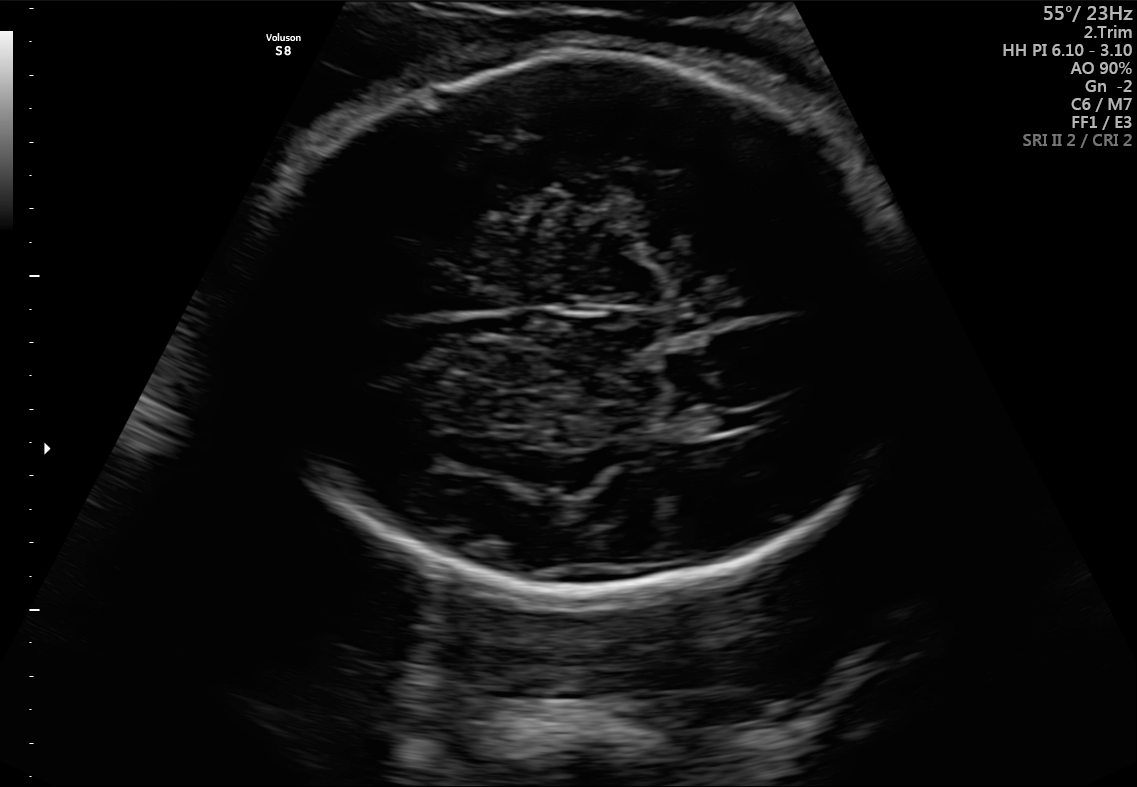
Fetal brain, trans-ventricular plane. Locate the fetal head.

Head: [251,48,916,599]